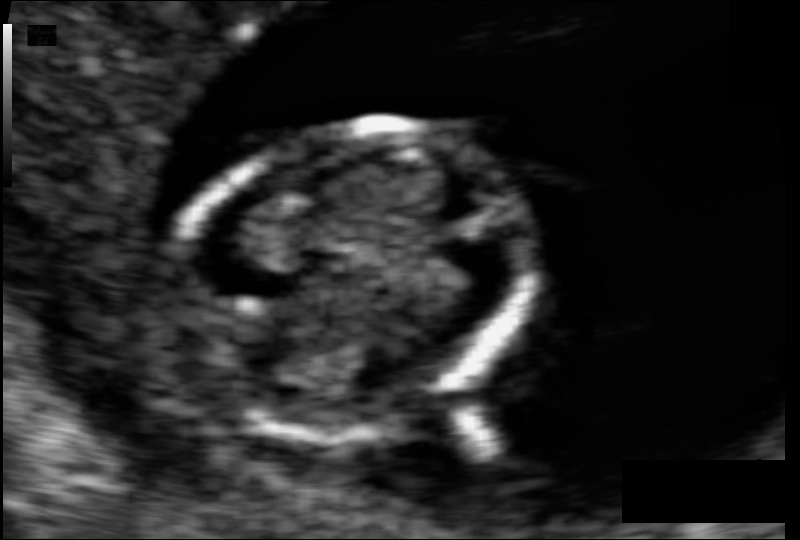
Estimate the fetal head circumference from this 2D ultrasound. Image width: 54.9 mm.

Head circumference: 77.2 mm.